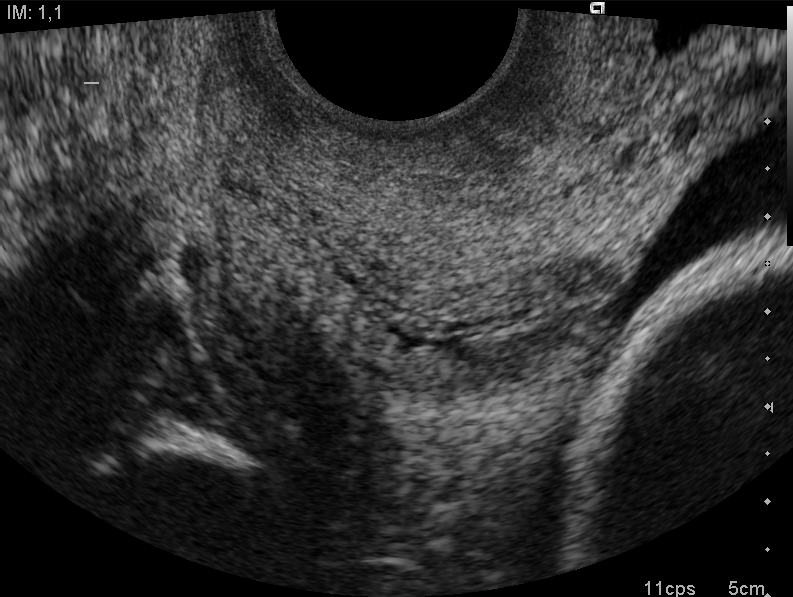
Which standard ultrasound plane is shown: fetal abdomen, fetal brain, fetal femur, fetal thorax, maternal cervix, or other? If it's fetal brain and one of the three standard brain planes (trans-thalamic, trans-cerebellum, trans-ventricular), name which.

Maternal cervix